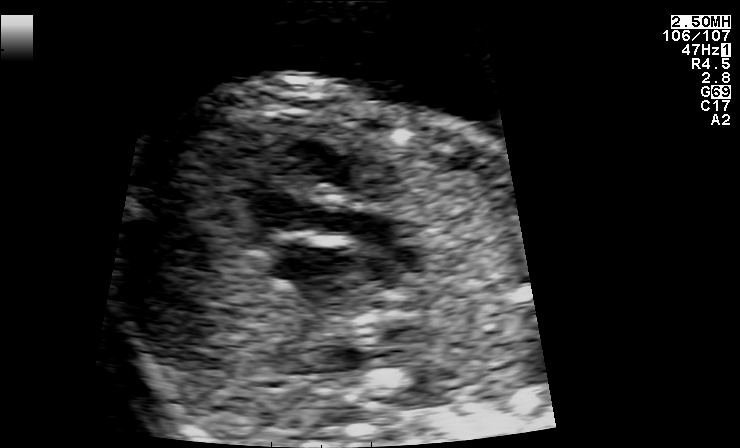
Which standard ultrasound plane is shown: fetal abdomen, fetal brain, fetal femur, fetal thorax, maternal cervix, or other? If it's fetal brain and one of the three standard brain planes (trans-thalamic, trans-cerebellum, trans-ventricular), name which.

Other